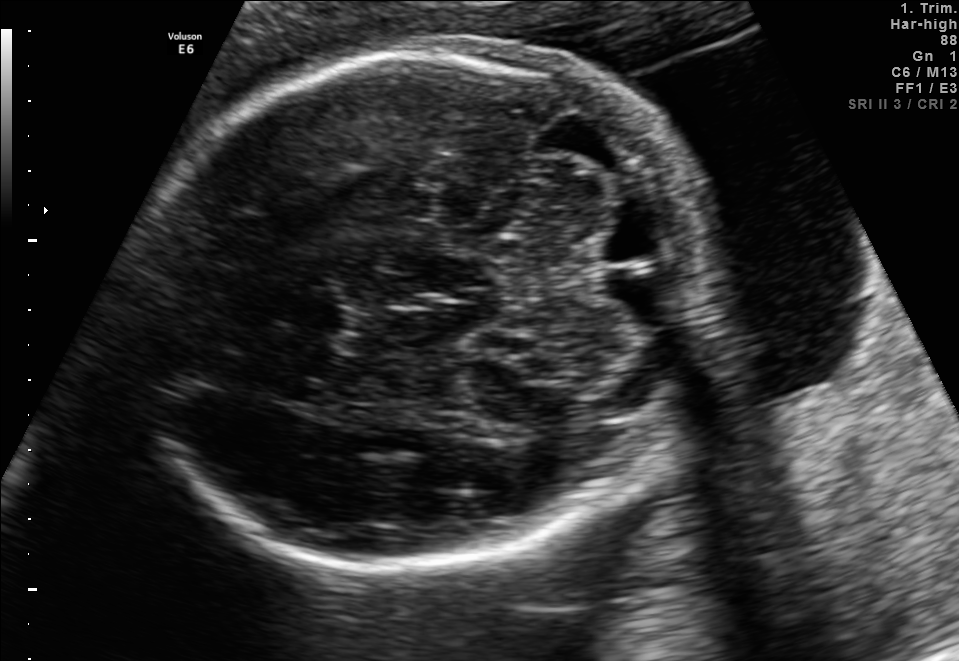
Fetal brain, trans-cerebellum plane. Locate the fetal head.

Head: [128,43,717,566]